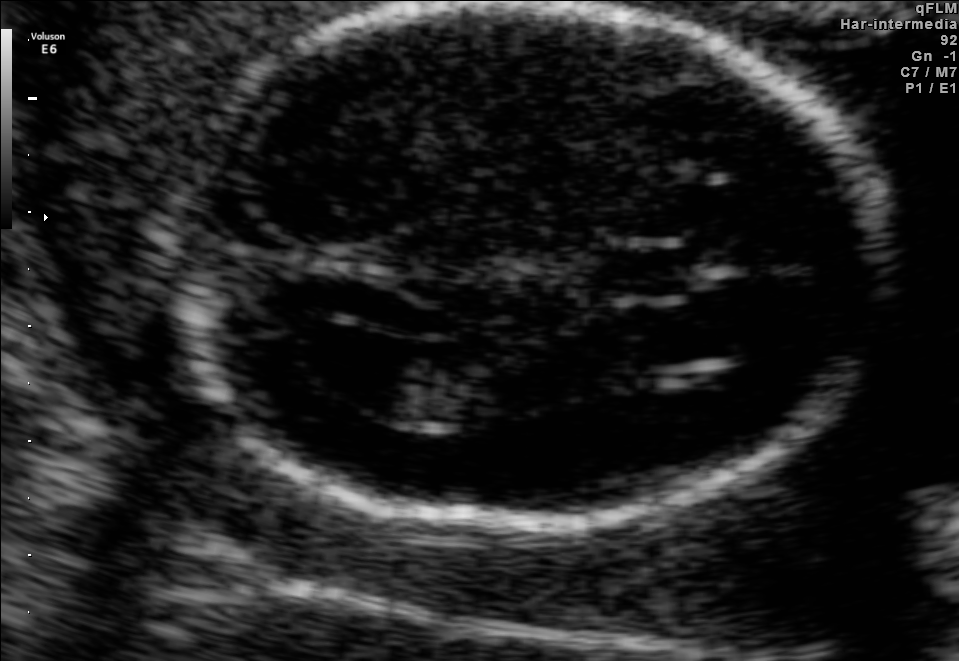
Fetal brain, trans-ventricular plane. Locate the fetal head and, if visible, the cavum septum pellucidum (CSP) and lateral ventricle (LV). Give bounding boxes as [x1,y1,x2,y2].

Head: [141,3,908,546]
CSP: [600,246,709,297]
Lateral ventricle: [276,307,443,421]